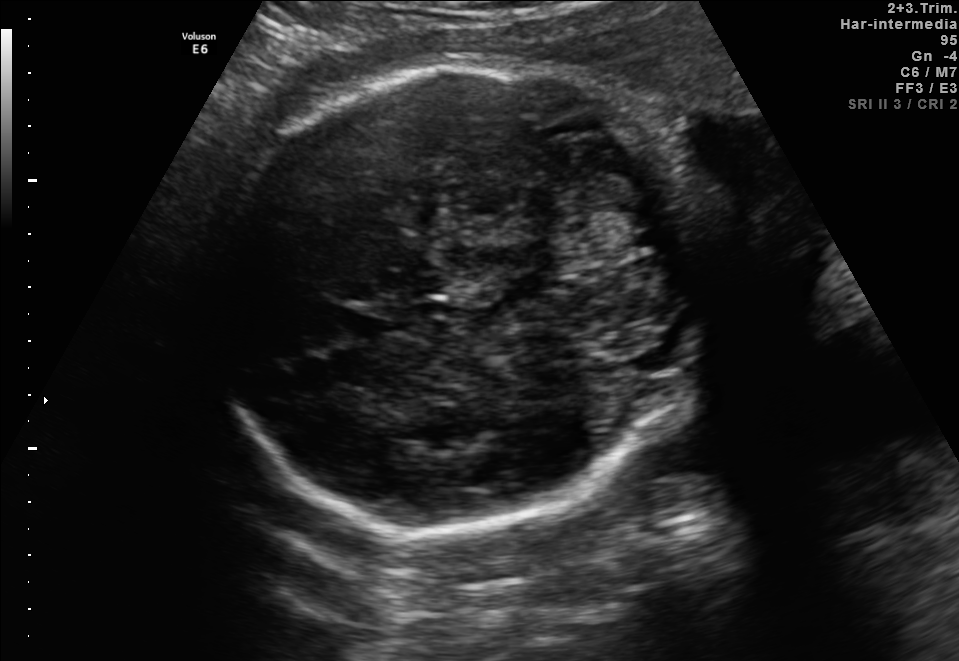
Fetal brain, trans-cerebellum plane. Give [x1,y1,x2,y2] bounding boxes for each visible structure among: fetal head, CSP, LV.

Head: [213,57,722,534]